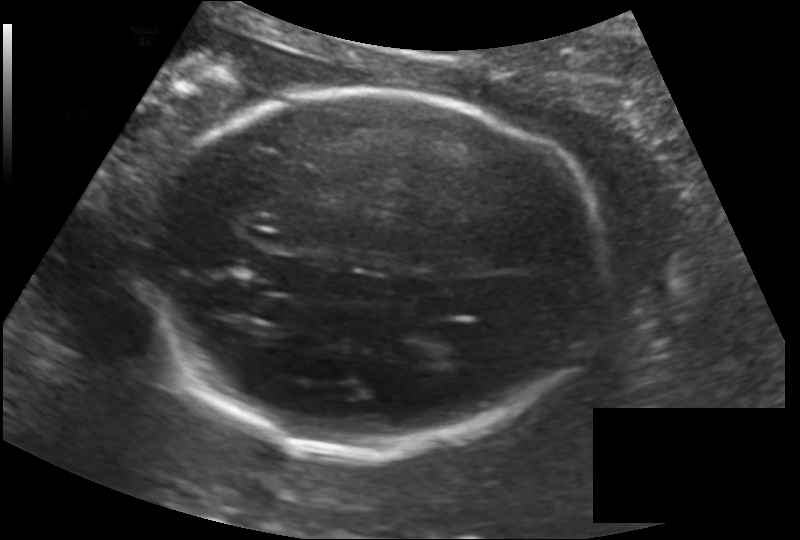
From this fetal ultrasound, estimate the head circumference (image width 136.3 mm).

Head circumference: 226.9 mm.